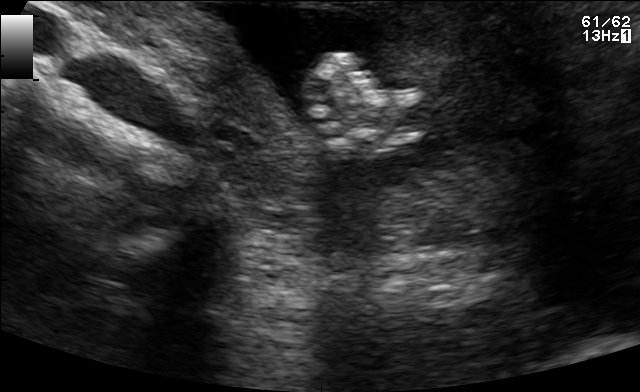
Which standard ultrasound plane is shown: fetal abdomen, fetal brain, fetal femur, fetal thorax, maternal cervix, or other? If it's fetal brain and one of the three standard brain planes (trans-thalamic, trans-cerebellum, trans-ventricular), name which.

Other